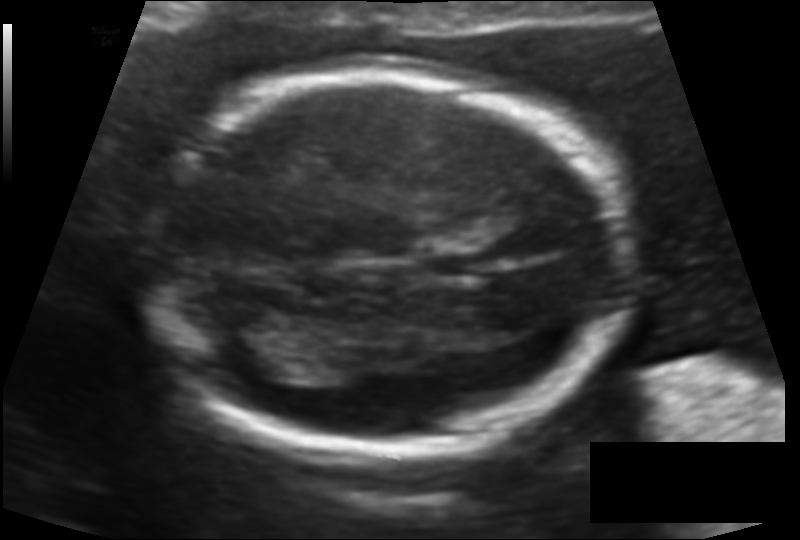
In this fetal head ultrasound, give the bounding box of the lateral ventricle. Image width: 92.6 mm.

[203,303,308,382]